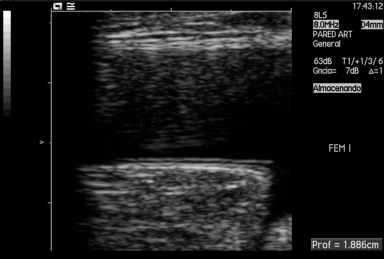
Which standard ultrasound plane is shown: fetal abdomen, fetal brain, fetal femur, fetal thorax, maternal cervix, or other? If it's fetal brain and one of the three standard brain planes (trans-thalamic, trans-cerebellum, trans-ventricular), name which.

Other